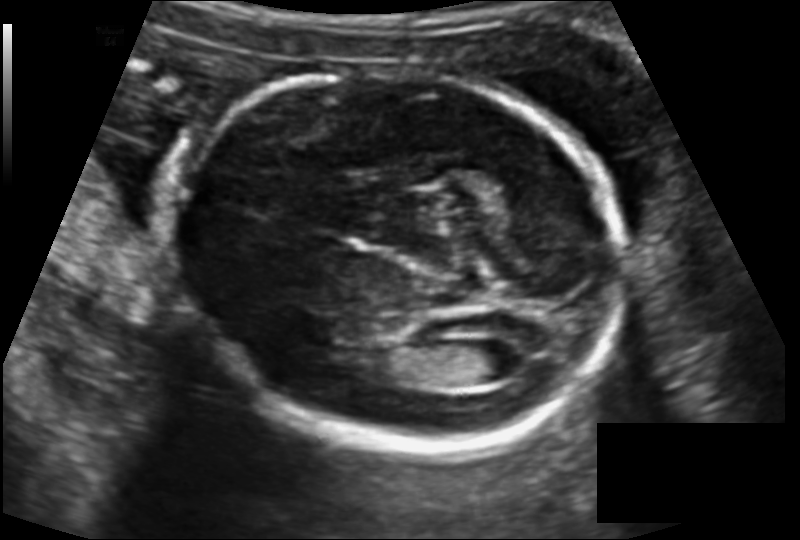
Fetal head ultrasound. Image width: 103.4 mm. Locate the fetal head and, if visible, the cavum septum pellucidum (CSP) and lateral ventricle (LV). Give bounding boxes as [x1,y1,x2,y2].

Head: [168,72,632,450]
Lateral ventricle: [463,336,527,386]